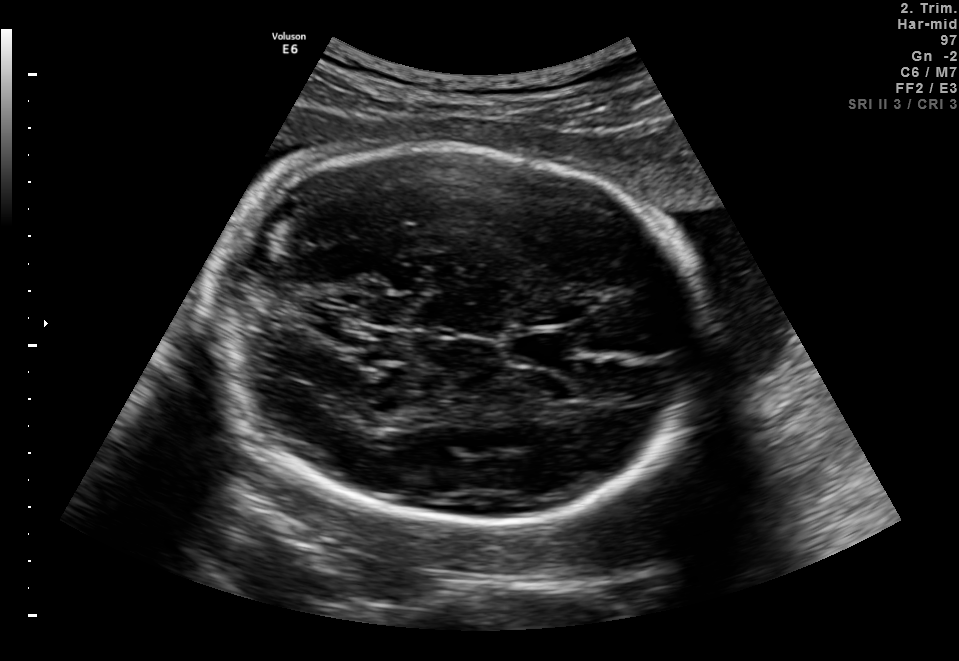
Fetal brain, trans-thalamic plane. Locate the cavum septum pellucidum.

CSP: [512,333,575,365]